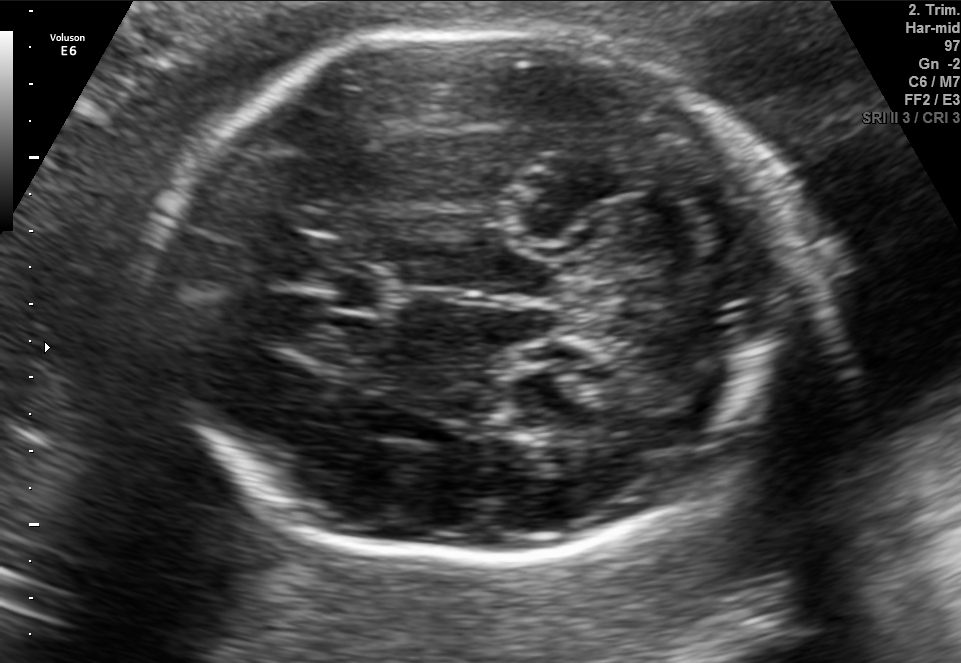
Fetal brain, trans-cerebellum plane. Where is the fetal head?

Head bounding box: [163,33,784,564]